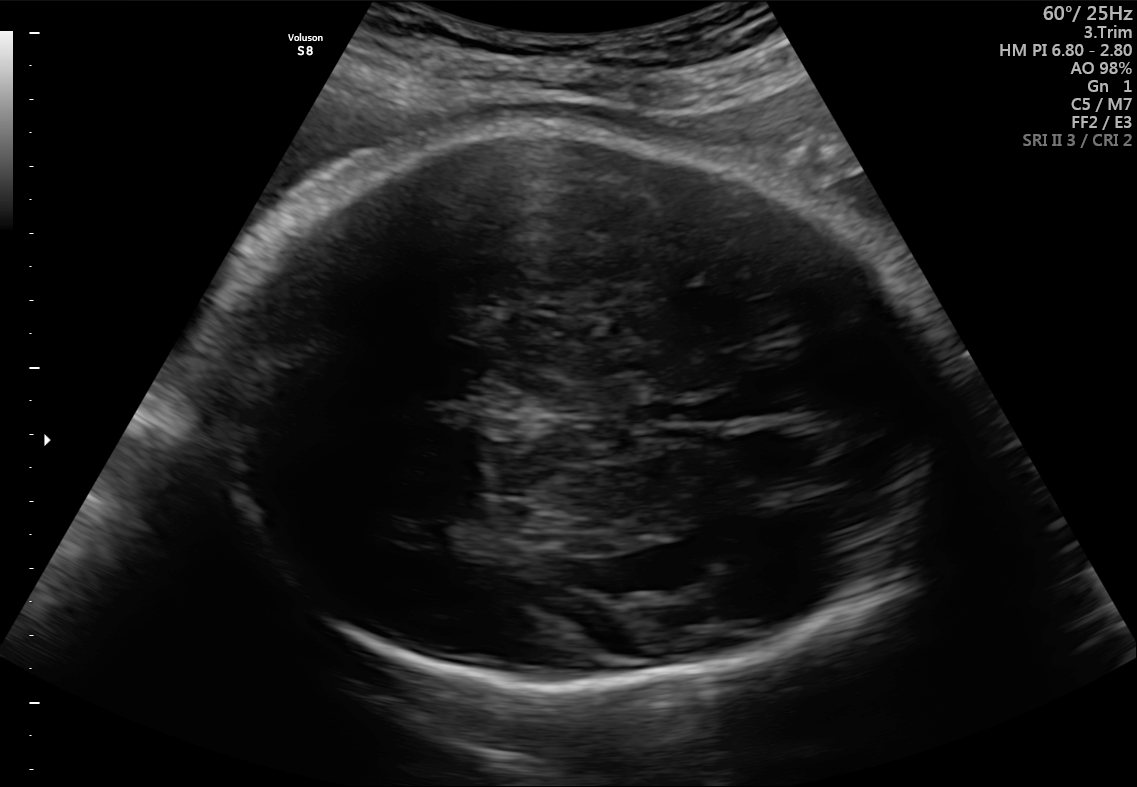
Fetal brain, trans-thalamic plane. Locate the fetal head.

Head: [226,127,927,693]